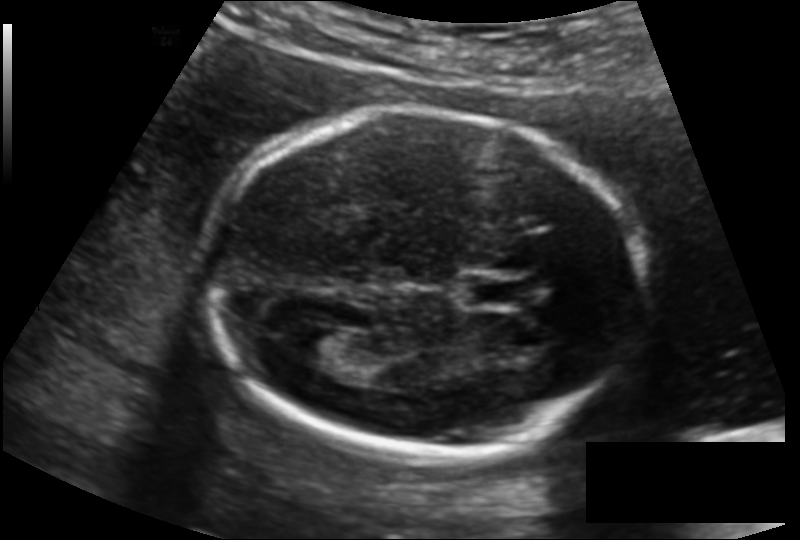
Fetal head ultrasound. Image width: 107.6 mm. Locate the fetal head.

Head: [198,112,639,454]